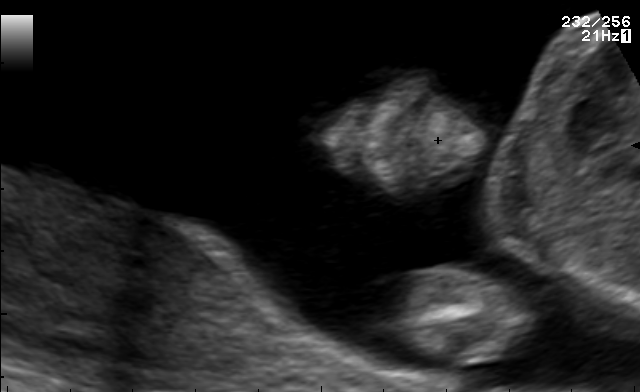
Which standard ultrasound plane is shown: fetal abdomen, fetal brain, fetal femur, fetal thorax, maternal cervix, or other? If it's fetal brain and one of the three standard brain planes (trans-thalamic, trans-cerebellum, trans-ventricular), name which.

Other